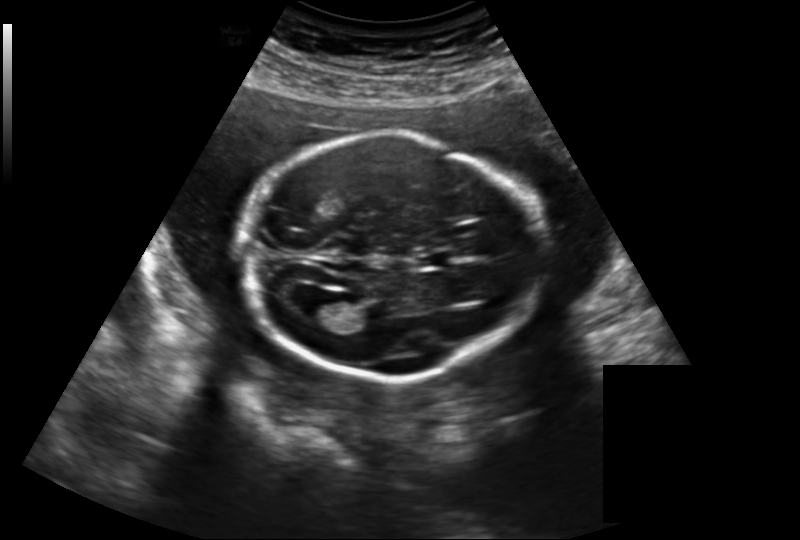
Estimate the fetal head circumference from this 2D ultrasound. Image width: 175.2 mm.

Head circumference: 195.9 mm.